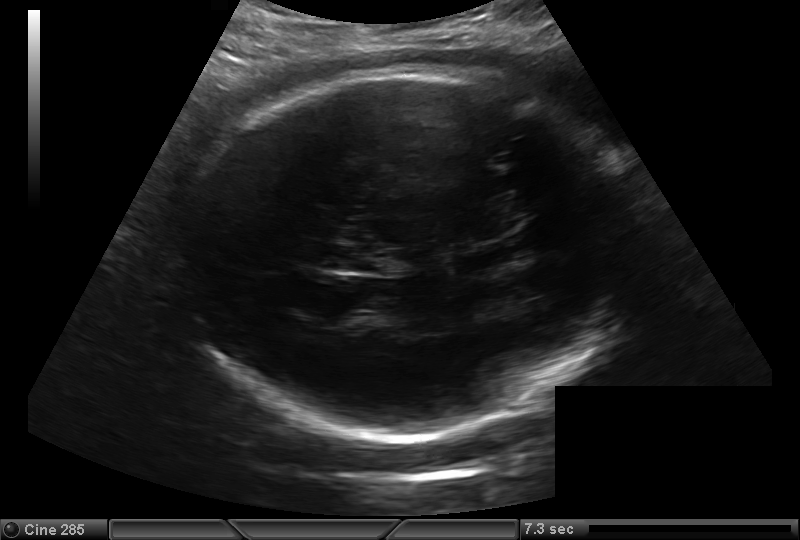
In this fetal head ultrasound, give the bounding box of the fetal head. Image width: 173.2 mm.

[189,66,631,441]